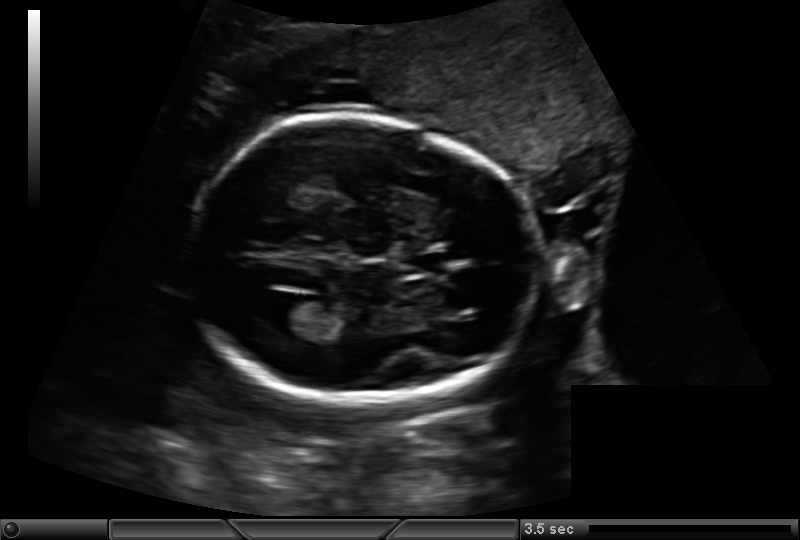
In this fetal head ultrasound, give bounding boxes for the head outline, cavum septum pellucidum (CSP), and lateral ventricle (LV), where visible. Image width: 126.8 mm.

Head: [189,117,540,402]
CSP: [409,250,450,274]
Lateral ventricle: [263,293,315,336]